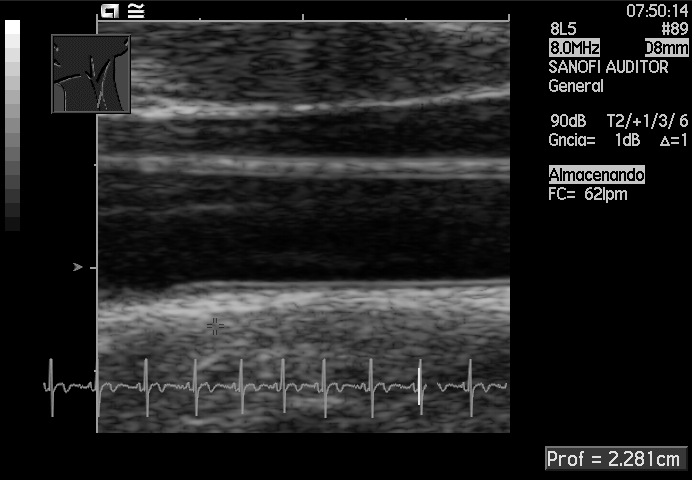
This is a 2D ultrasound frame. Does it show fetal abdomen, fetal brain, fetal femur, fetal thorax, maternal cervix, or other? If it's fetal brain and one of the three standard brain planes (trans-thalamic, trans-cerebellum, trans-ventricular), name which.

Other